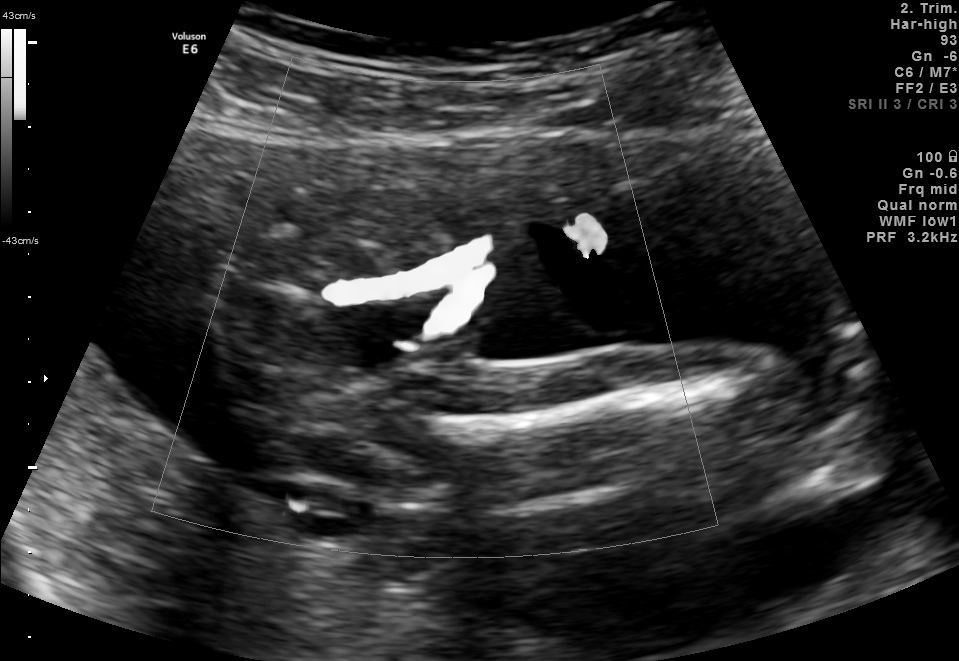
Classify this ultrasound image as one of these — fetal abdomen, fetal brain, fetal femur, fetal thorax, maternal cervix, or other. If it's fetal brain and one of the three standard brain planes (trans-thalamic, trans-cerebellum, trans-ventricular), name which.

Other